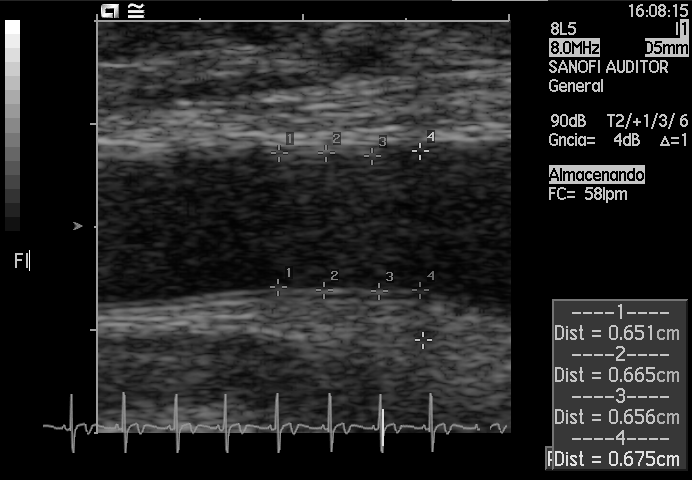
Identify the standard plane in this ultrasound image: fetal abdomen, fetal brain, fetal femur, fetal thorax, maternal cervix, or other. If it's fetal brain and one of the three standard brain planes (trans-thalamic, trans-cerebellum, trans-ventricular), name which.

Other